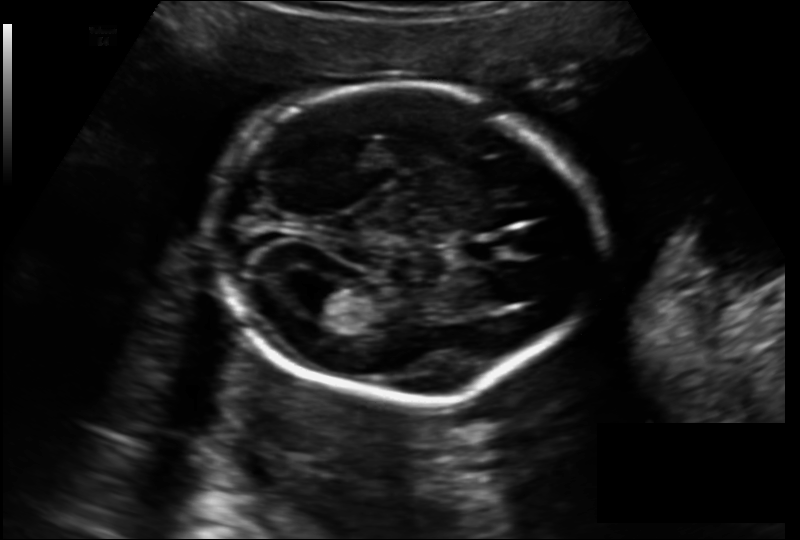
In this fetal head ultrasound, give the bounding box of the fetal head. Image width: 125.9 mm.

[208,87,592,403]